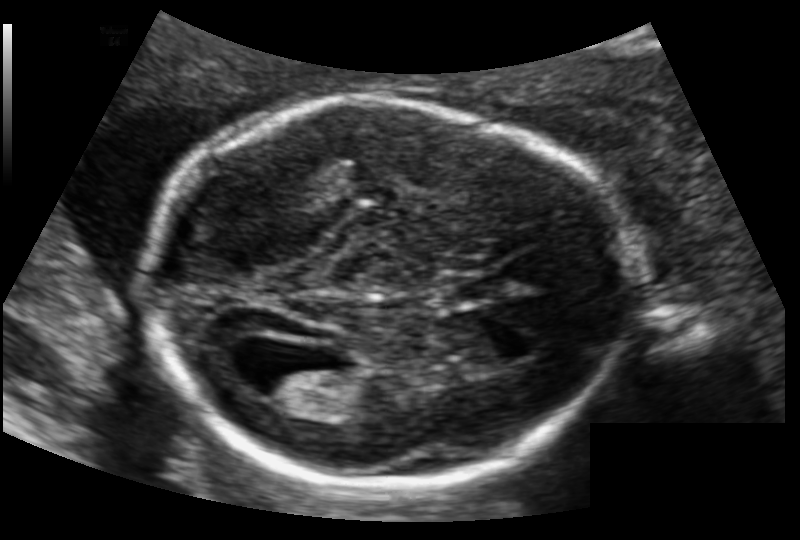
Fetal head ultrasound. Image width: 100.7 mm. Give [x1,y1,x2,y2] bounding boxes for each visible structure among: fetal head, CSP, LV.

Head: [143,98,621,489]
CSP: [450,273,506,303]
Lateral ventricle: [242,345,327,415]